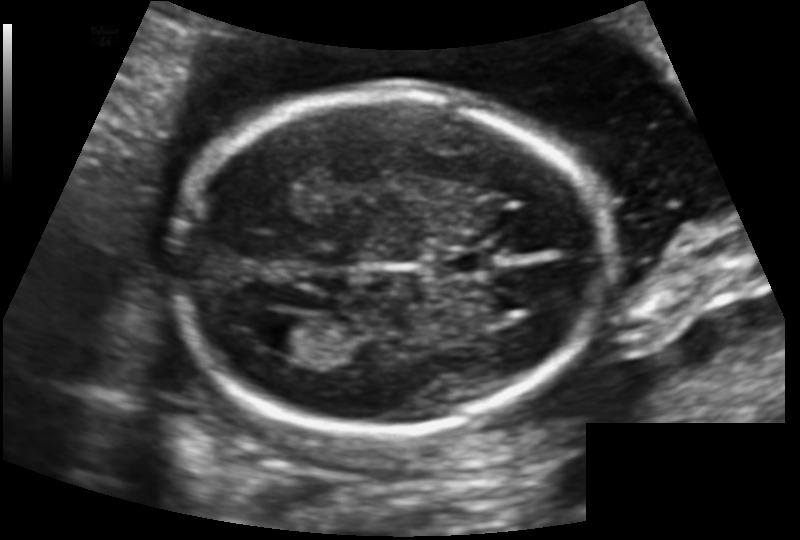
Fetal head ultrasound. Image width: 103.5 mm. Locate the lateral ventricle.

Lateral ventricle: [255,309,324,357]